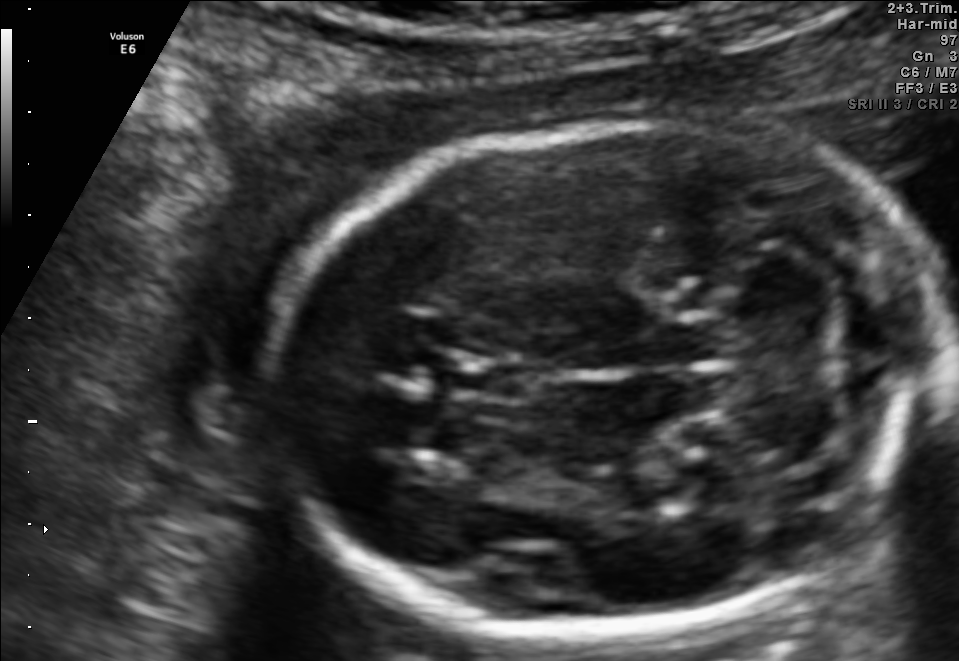
Identify the standard plane in this ultrasound image: fetal abdomen, fetal brain, fetal femur, fetal thorax, maternal cervix, or other. If it's fetal brain and one of the three standard brain planes (trans-thalamic, trans-cerebellum, trans-ventricular), name which.

Fetal brain (trans-cerebellum plane)